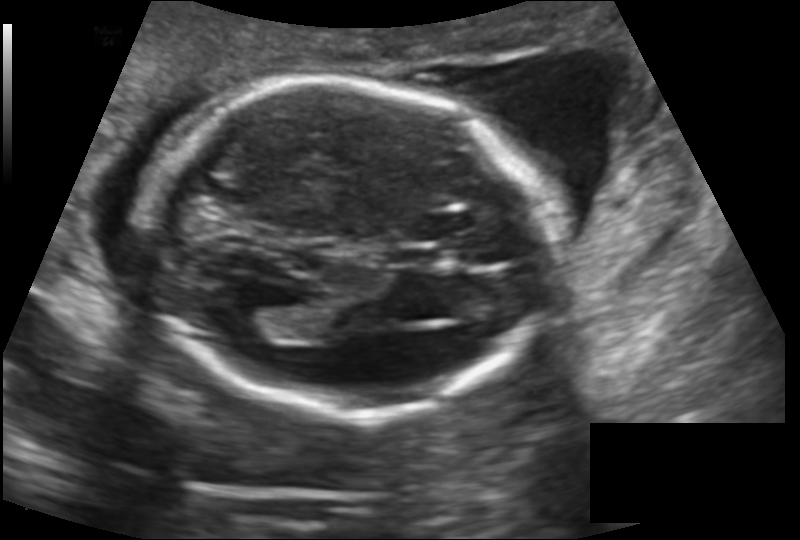
Fetal head ultrasound. Image width: 116.4 mm. Locate the lateral ventricle.

Lateral ventricle: [229,306,285,340]